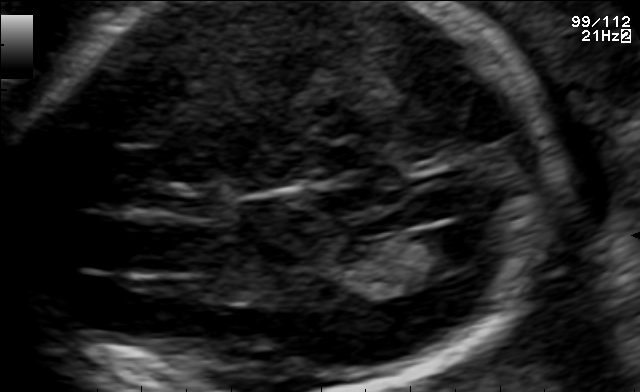
Fetal brain, trans-ventricular plane. Where is the lateral ventricle?

Lateral ventricle bounding box: [413,212,508,278]